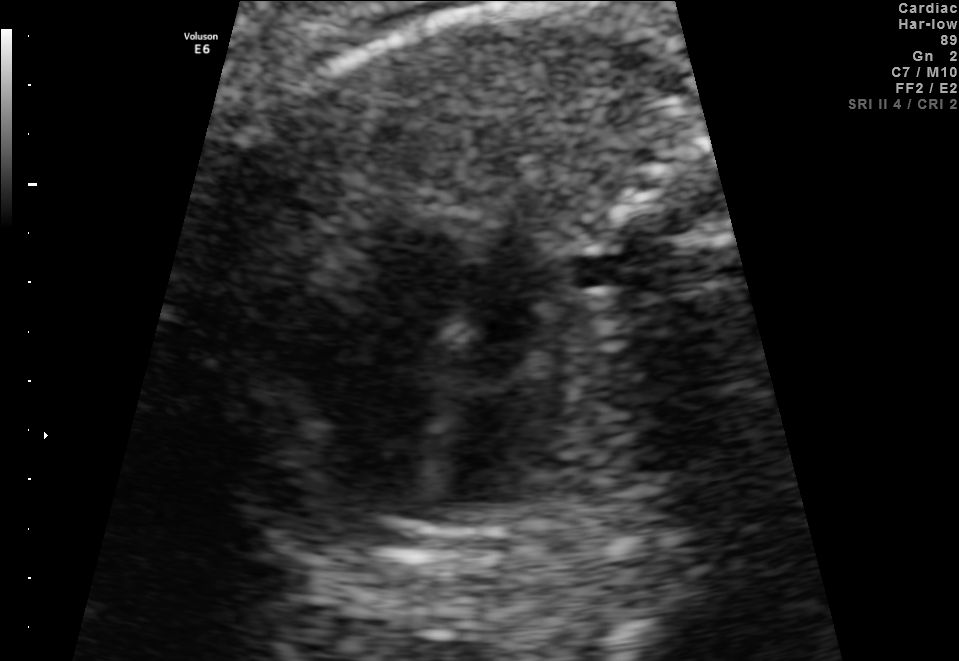
Which standard ultrasound plane is shown: fetal abdomen, fetal brain, fetal femur, fetal thorax, maternal cervix, or other? If it's fetal brain and one of the three standard brain planes (trans-thalamic, trans-cerebellum, trans-ventricular), name which.

Fetal thorax